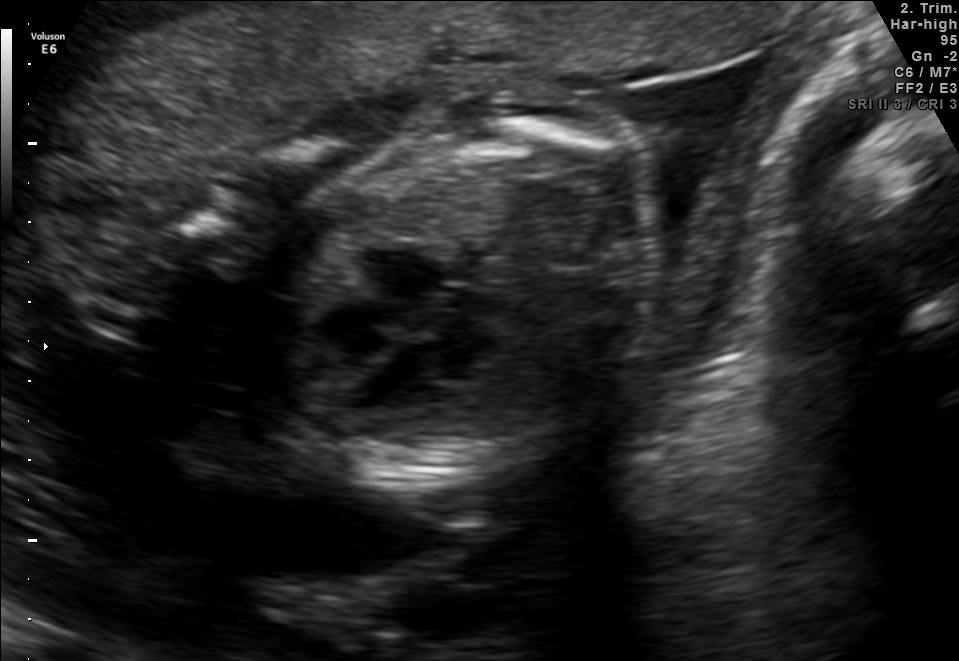
Identify the standard plane in this ultrasound image: fetal abdomen, fetal brain, fetal femur, fetal thorax, maternal cervix, or other. If it's fetal brain and one of the three standard brain planes (trans-thalamic, trans-cerebellum, trans-ventricular), name which.

Fetal thorax